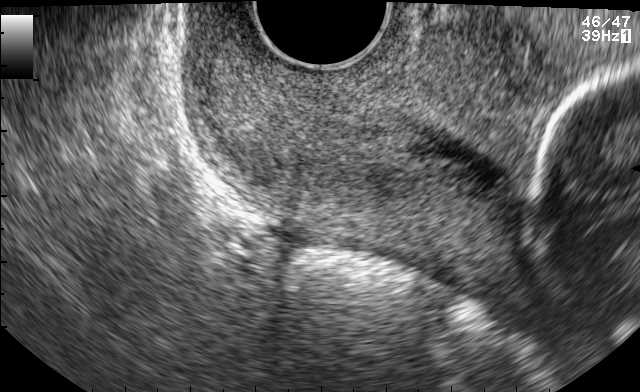
Classify this ultrasound image as one of these — fetal abdomen, fetal brain, fetal femur, fetal thorax, maternal cervix, or other. If it's fetal brain and one of the three standard brain planes (trans-thalamic, trans-cerebellum, trans-ventricular), name which.

Maternal cervix